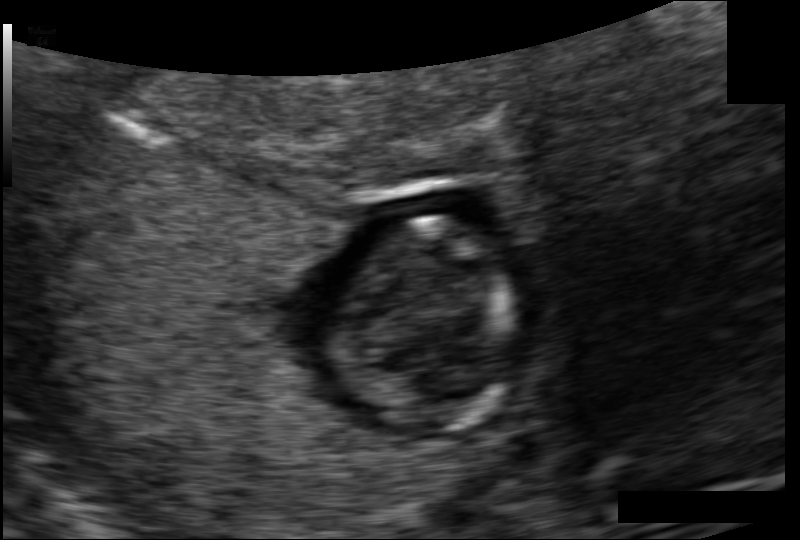
In this fetal head ultrasound, give bounding boxes for the head outline, cavum septum pellucidum (CSP), and lateral ventricle (LV), where visible. Image width: 78.5 mm.

Head: [342,219,513,429]